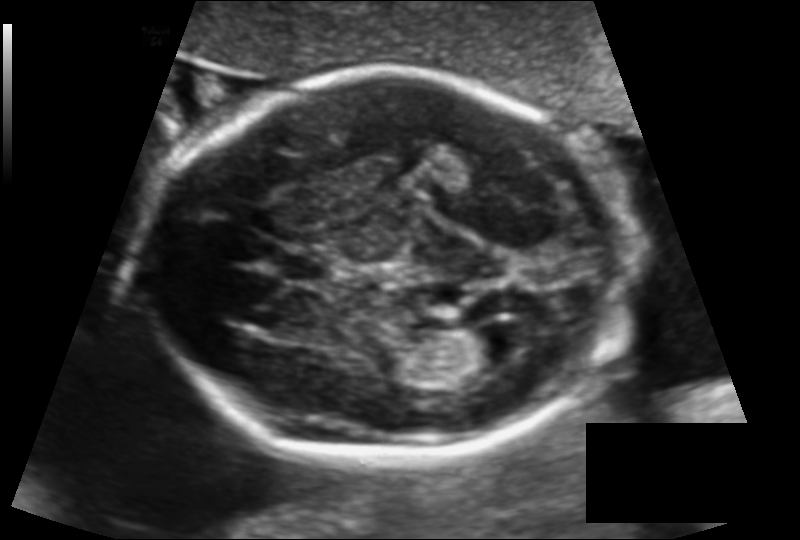
Estimate the fetal head circumference from this 2D ultrasound.

Head circumference: 180.4 mm (image width 103.5 mm).